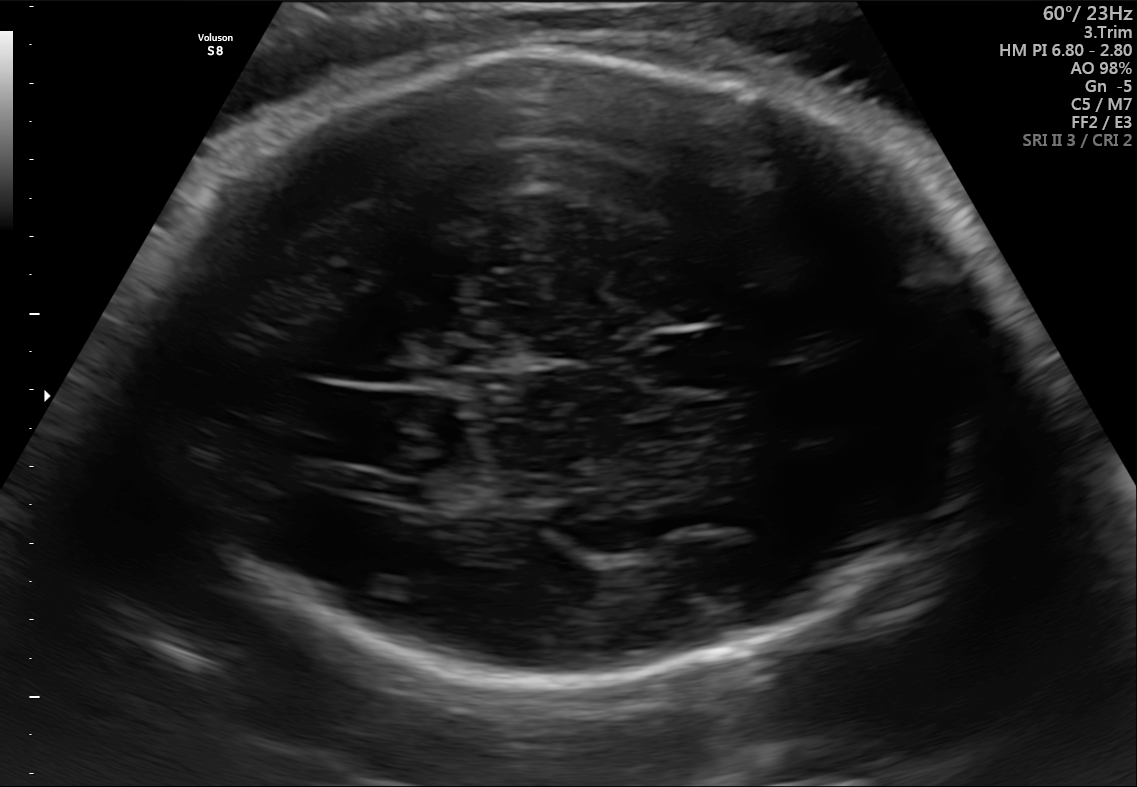
In this fetal brain, trans-thalamic plane, give bounding boxes for the head outline, cavum septum pellucidum (CSP), and lateral ventricle (LV), where visible.

Head: [158,51,989,676]
CSP: [648,334,741,388]
Lateral ventricle: [372,470,438,514]